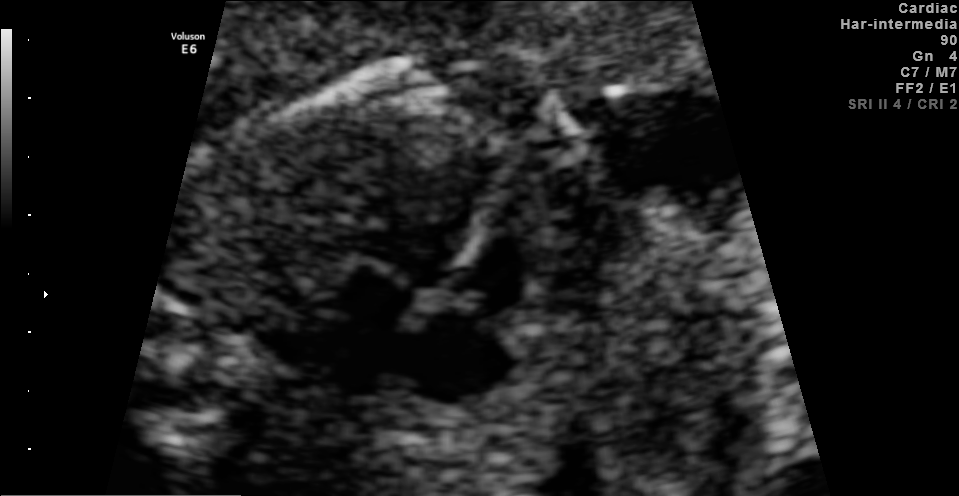
Which standard ultrasound plane is shown: fetal abdomen, fetal brain, fetal femur, fetal thorax, maternal cervix, or other? If it's fetal brain and one of the three standard brain planes (trans-thalamic, trans-cerebellum, trans-ventricular), name which.

Fetal thorax